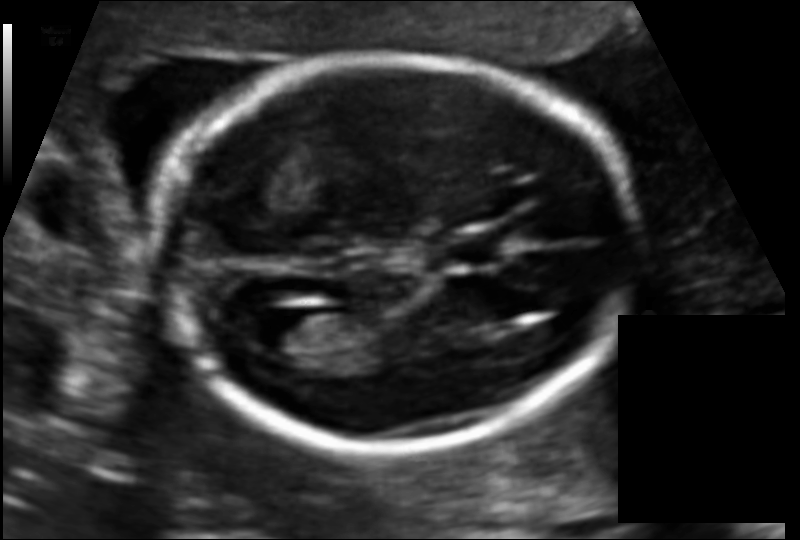
In this fetal head ultrasound, give the bounding box of the fetal head. Image width: 87.1 mm.

[158,55,636,446]